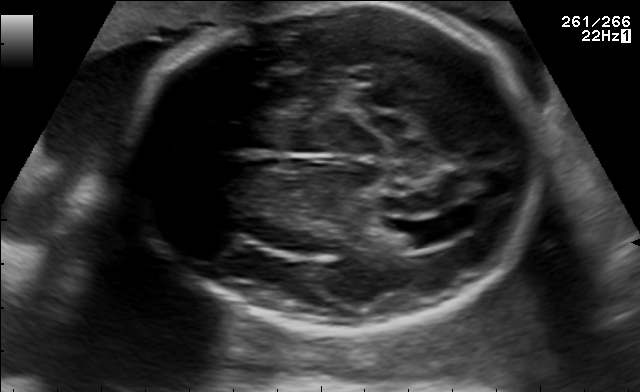
In this fetal brain, trans-ventricular plane, give the bounding box of the lateral ventricle.

[392,211,465,256]